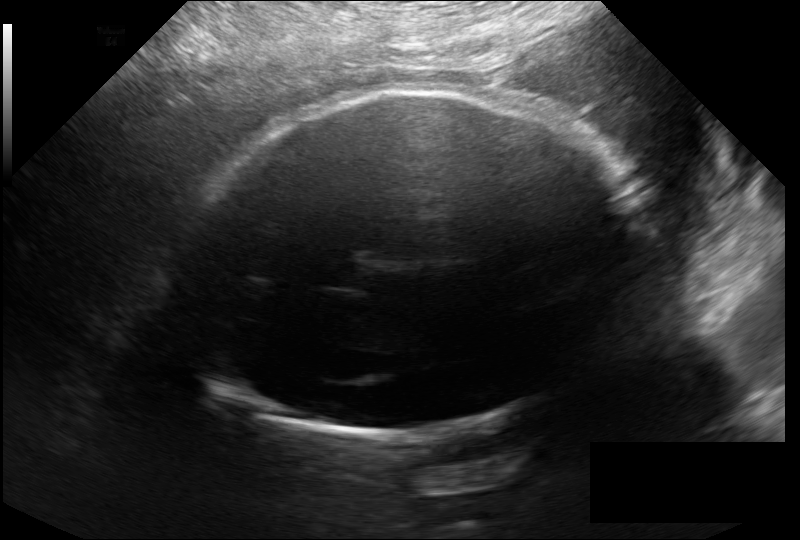
Fetal head ultrasound. Image width: 196.9 mm. Locate the fetal head.

Head: [180,90,626,435]